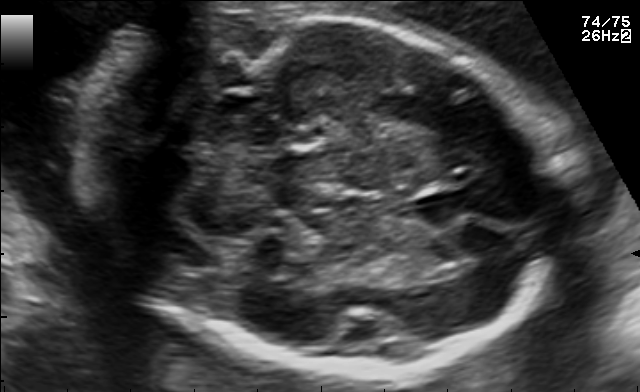
Fetal brain, trans-cerebellum plane. Locate the fetal head and, if visible, the cavum septum pellucidum (CSP) and lateral ventricle (LV). Give bounding boxes as [x1,y1,x2,y2].

Head: [93,12,559,372]